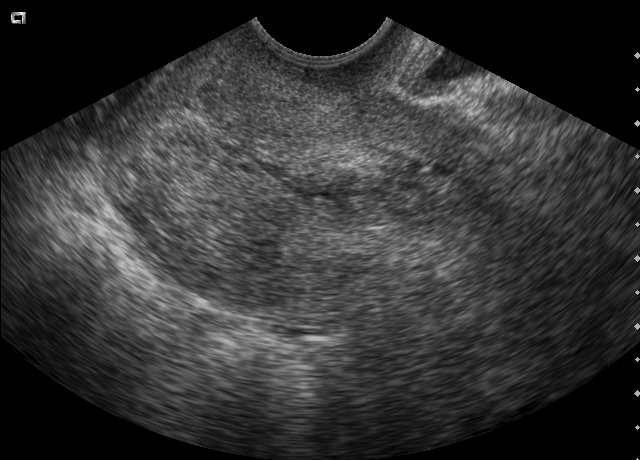
Which standard ultrasound plane is shown: fetal abdomen, fetal brain, fetal femur, fetal thorax, maternal cervix, or other? If it's fetal brain and one of the three standard brain planes (trans-thalamic, trans-cerebellum, trans-ventricular), name which.

Maternal cervix